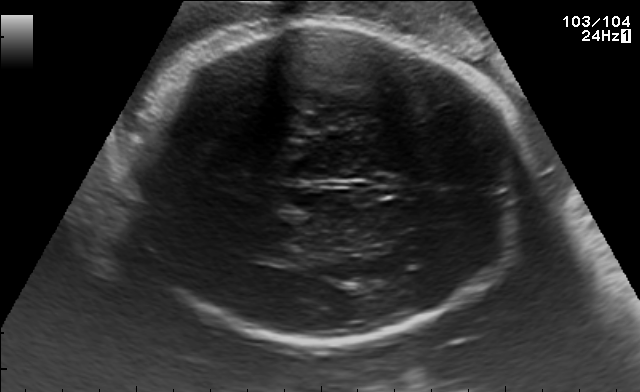
Fetal brain, trans-thalamic plane. Where is the fetal head?

Head bounding box: [125,24,530,342]